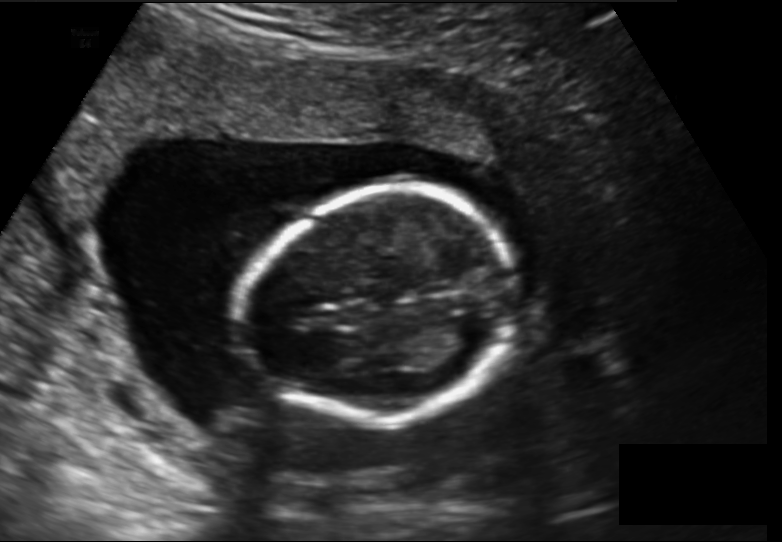
Measure the fetal head circumference shown in this ultrasound image. Image width: 122.9 mm.

Head circumference: 131.1 mm.